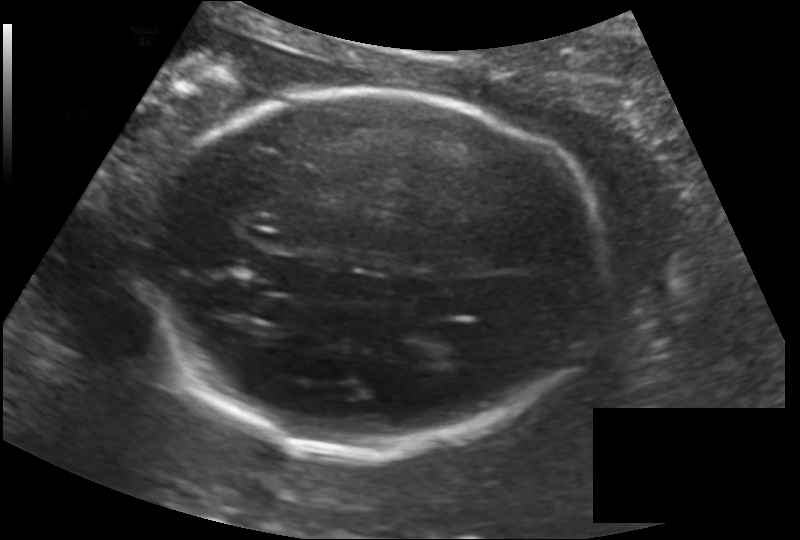
Fetal head ultrasound. Image width: 136.3 mm. Give [x1,y1,x2,y2] bounding boxes for each visible structure among: fetal head, CSP, LV.

Head: [148,93,599,455]